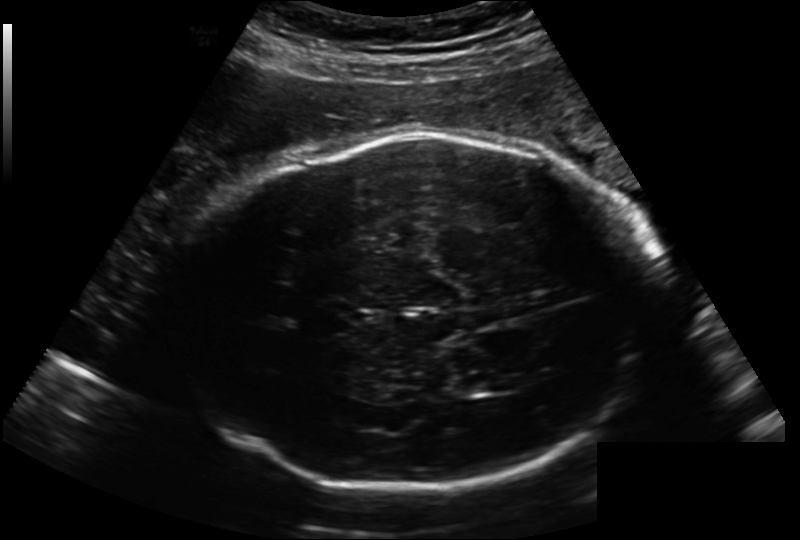
Fetal head ultrasound. Image width: 177.3 mm. Locate the fetal head.

Head: [170,132,643,493]